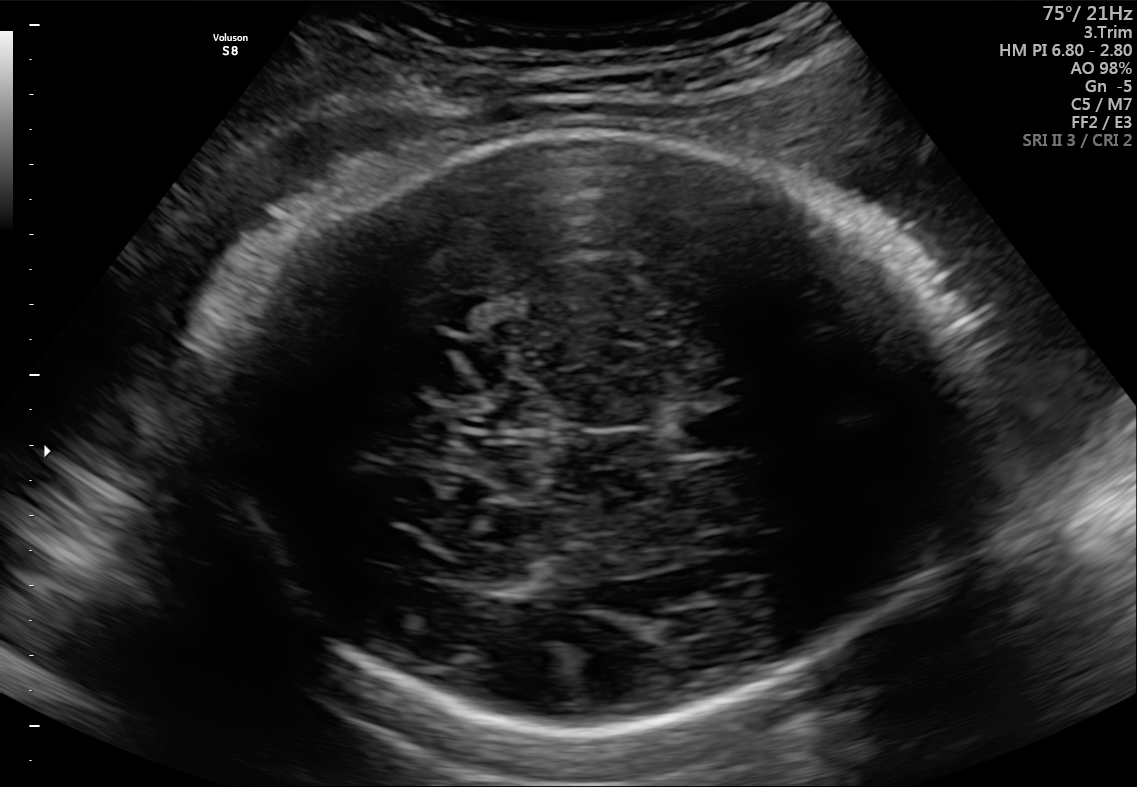
In this fetal brain, trans-thalamic plane, give bounding boxes for the head outline, cavum septum pellucidum (CSP), and lateral ventricle (LV), where visible.

Head: [211,130,950,731]
CSP: [671,404,752,454]